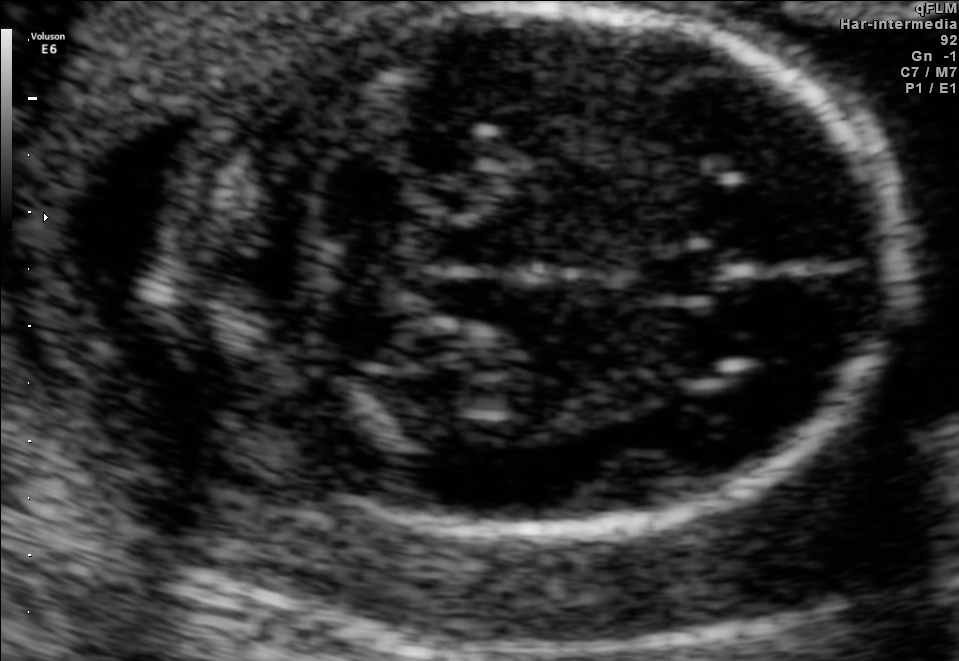
Fetal brain, trans-cerebellum plane. Locate the cavum septum pellucidum.

CSP: [628,243,722,309]